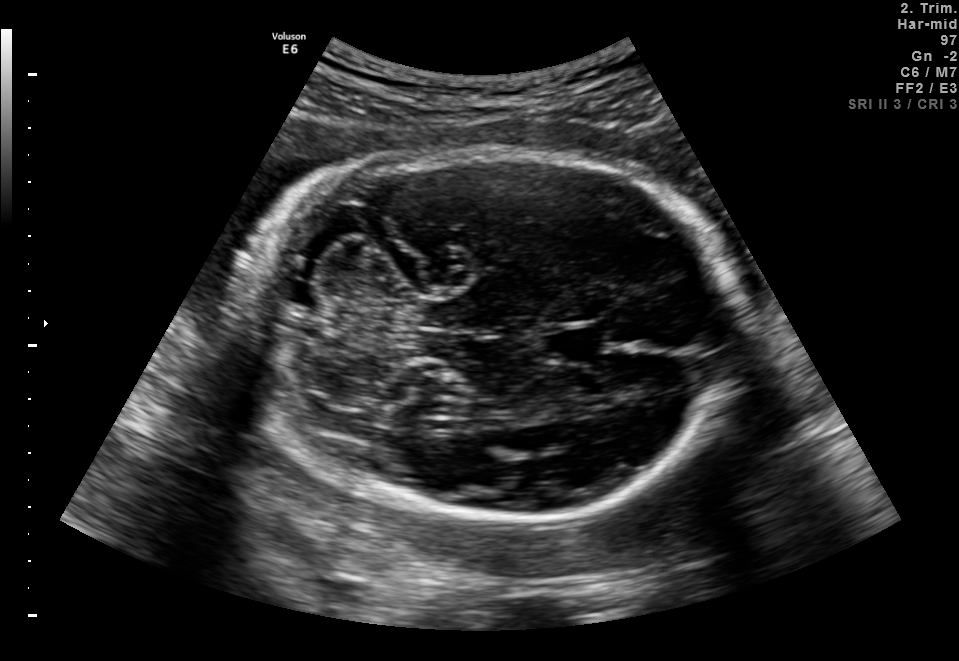
Fetal brain, trans-cerebellum plane. Locate the cavum septum pellucidum.

CSP: [542,322,610,367]